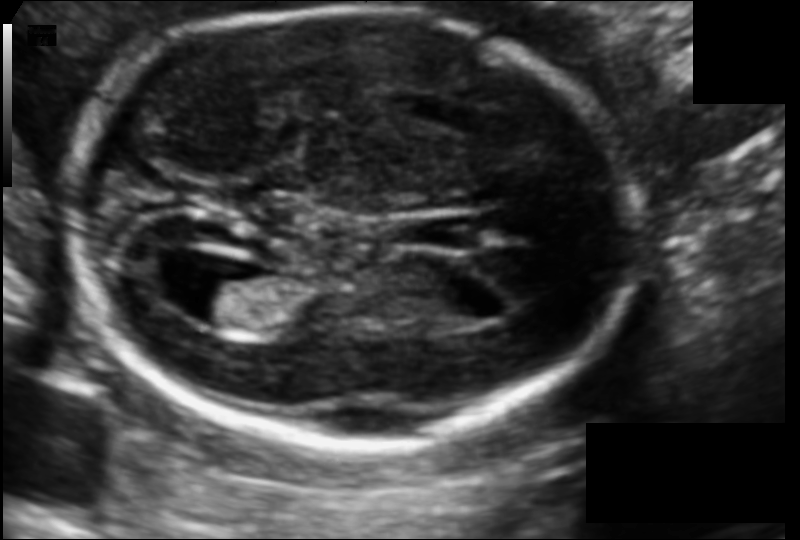
In this fetal head ultrasound, give the bounding box of the fetal head. Image width: 83.9 mm.

[69,6,631,448]